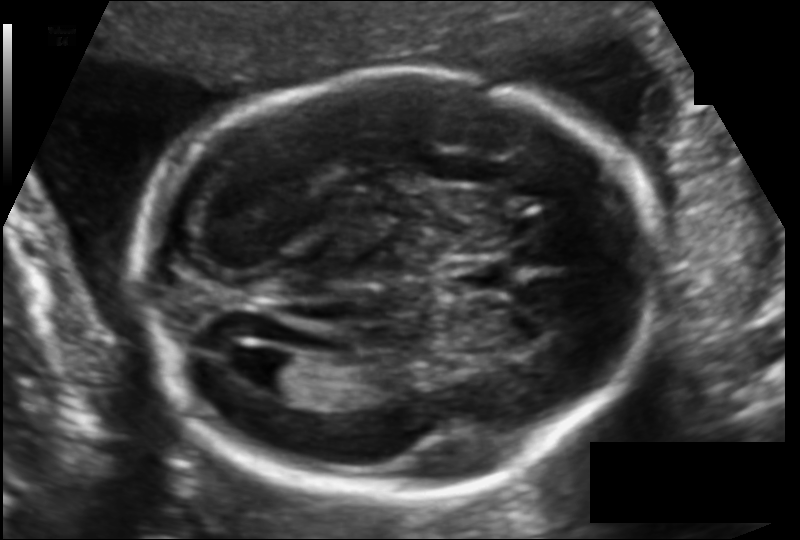
Fetal head ultrasound. Image width: 97.1 mm. Give [x1,y1,x2,y2] bounding boxes for each visible structure among: fetal head, CSP, LV.

Head: [138,70,659,491]
CSP: [450,258,508,292]
Lateral ventricle: [246,345,309,394]